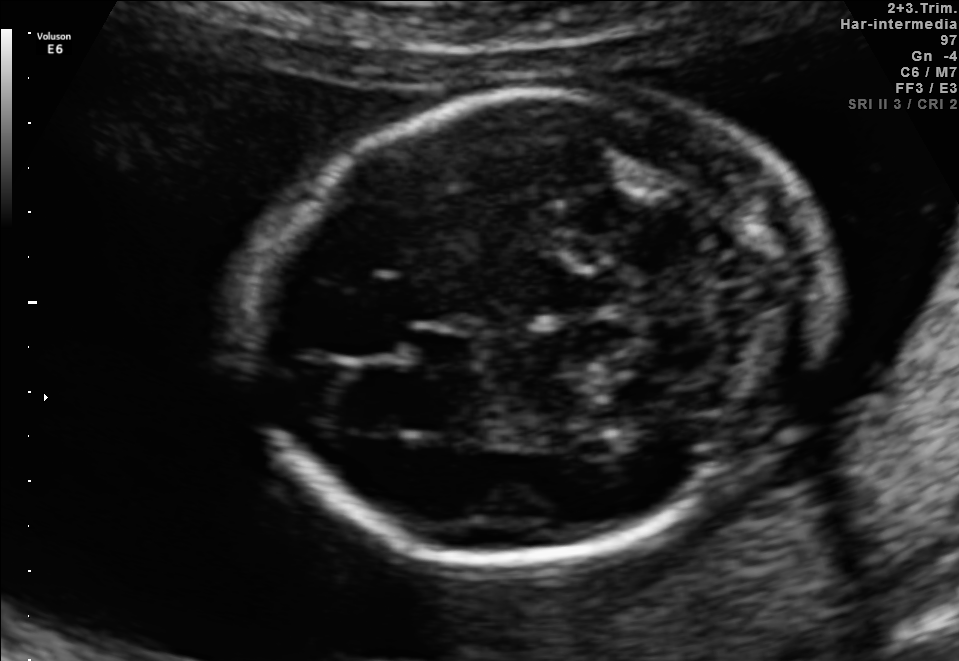
Fetal brain, trans-cerebellum plane. Locate the fetal head and, if visible, the cavum septum pellucidum (CSP) and lateral ventricle (LV). Give bounding boxes as [x1,y1,x2,y2].

Head: [253,89,826,562]
CSP: [410,324,478,371]